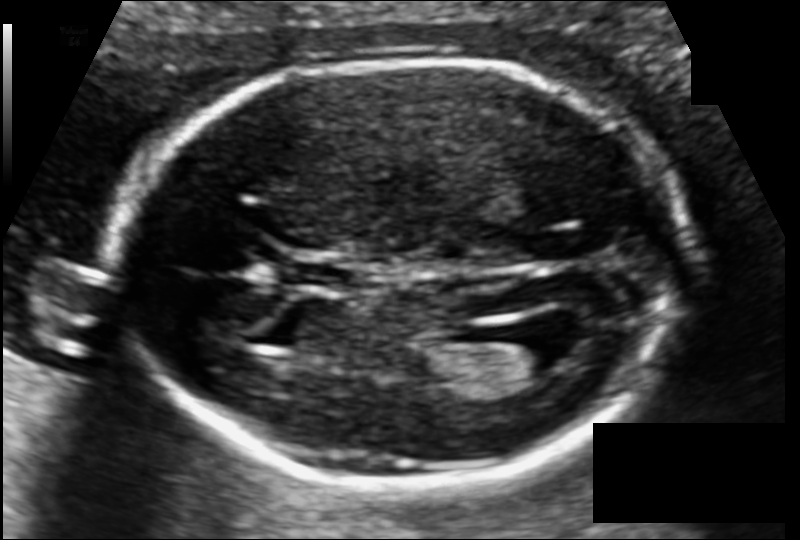
Estimate the fetal head circumference from this 2D ultrasound. Image width: 82.9 mm.

Head circumference: 165.9 mm.